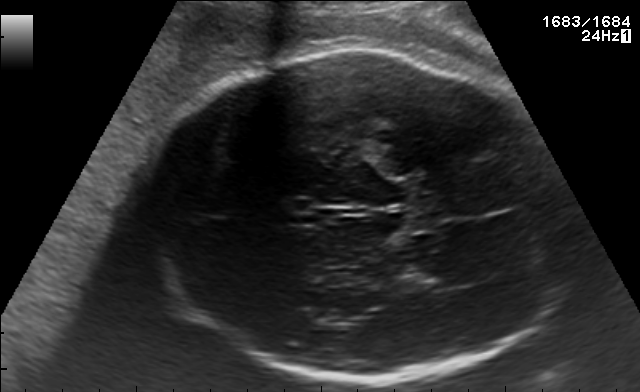
Identify the standard plane in this ultrasound image: fetal abdomen, fetal brain, fetal femur, fetal thorax, maternal cervix, or other. If it's fetal brain and one of the three standard brain planes (trans-thalamic, trans-cerebellum, trans-ventricular), name which.

Fetal brain (trans-thalamic plane)